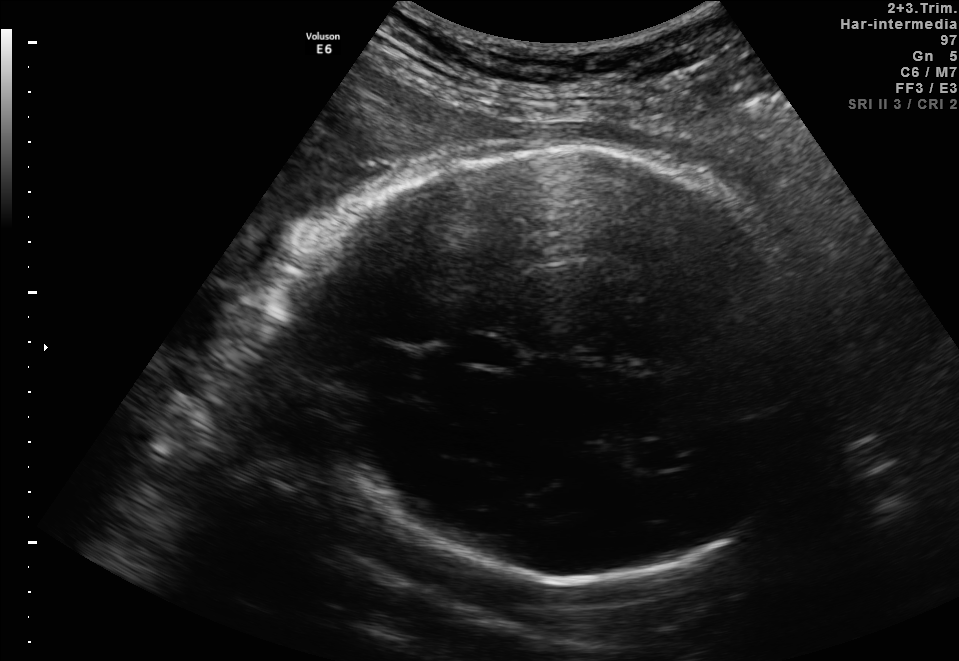
In this fetal brain, trans-thalamic plane, give the bounding box of the cavum septum pellucidum.

[461,334,511,369]